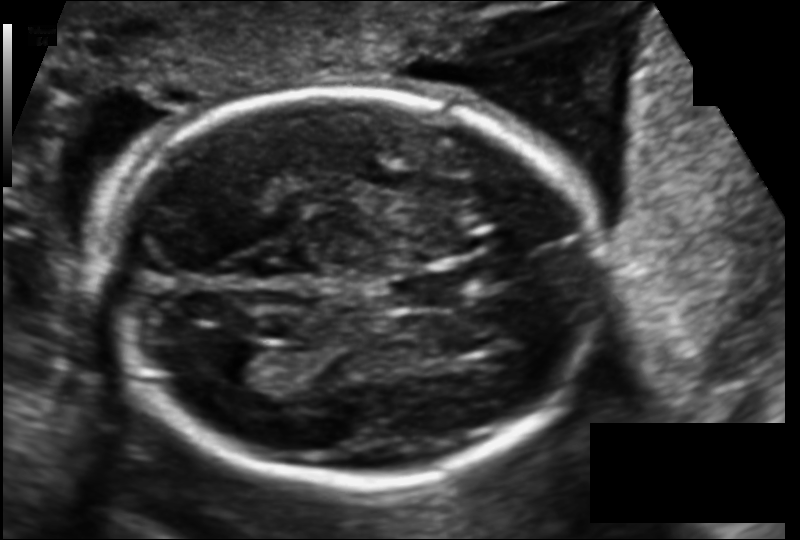
Estimate the fetal head circumference from this 2D ultrasound. Image width: 104.3 mm.

Head circumference: 189.9 mm.